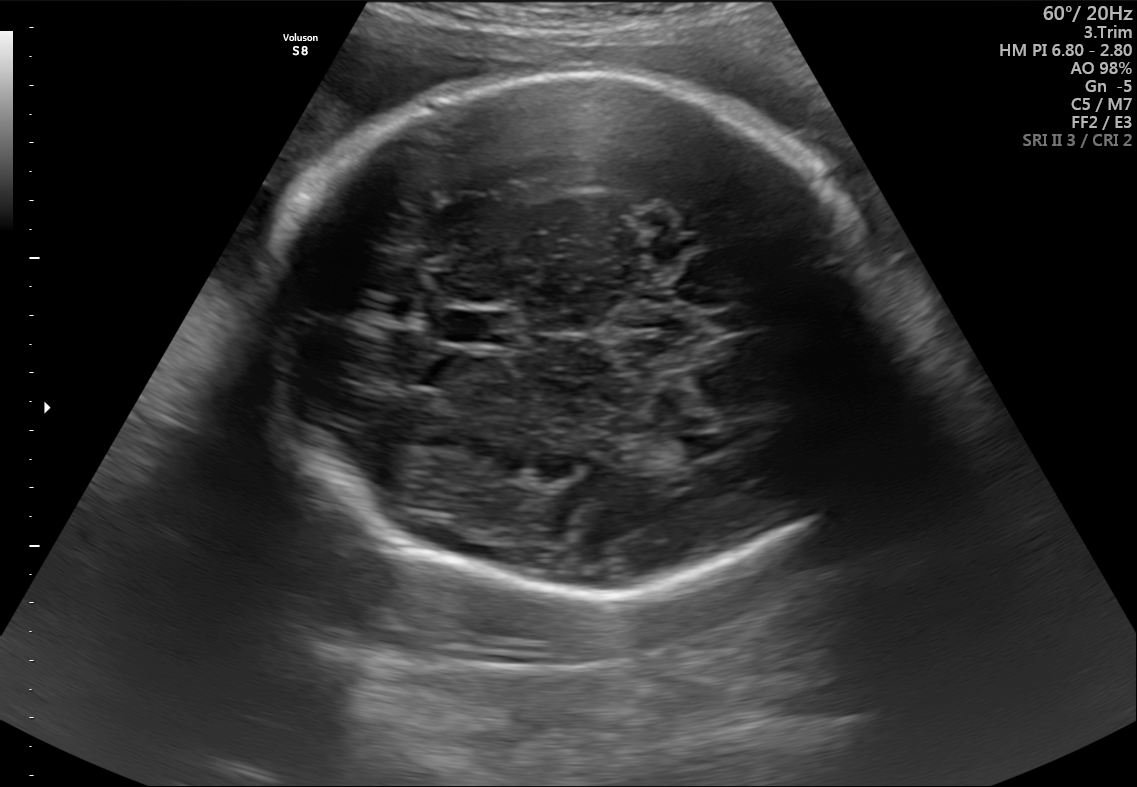
Fetal brain, trans-thalamic plane. Locate the fetal head and, if visible, the cavum septum pellucidum (CSP) and lateral ventricle (LV). Give bounding boxes as [x1,y1,x2,y2].

Head: [269,71,903,599]
CSP: [445,310,515,345]
Lateral ventricle: [669,433,710,463]